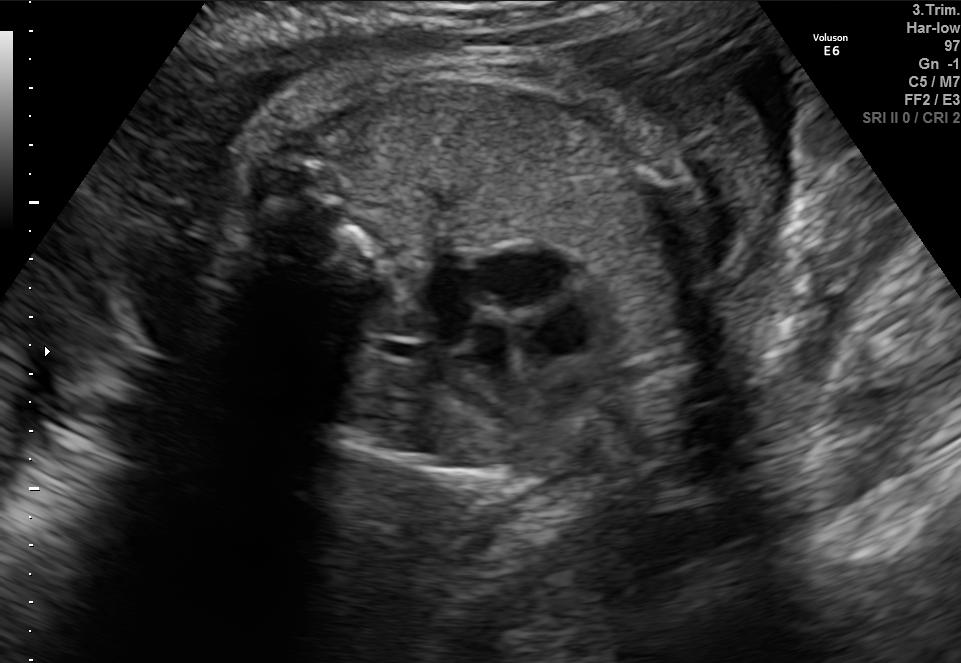
This is a 2D ultrasound frame. Does it show fetal abdomen, fetal brain, fetal femur, fetal thorax, maternal cervix, or other? If it's fetal brain and one of the three standard brain planes (trans-thalamic, trans-cerebellum, trans-ventricular), name which.

Fetal thorax